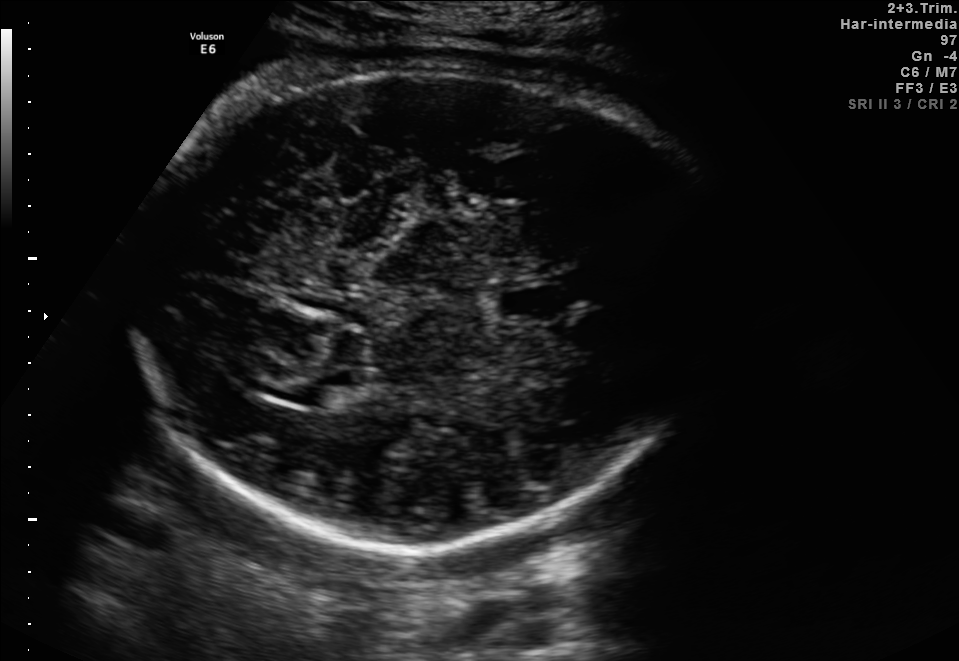
In this fetal brain, trans-thalamic plane, give the bounding box of the lateral ventricle.

[257,360,353,415]